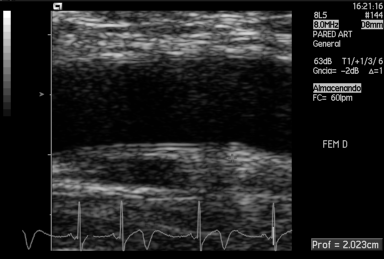
Which standard ultrasound plane is shown: fetal abdomen, fetal brain, fetal femur, fetal thorax, maternal cervix, or other? If it's fetal brain and one of the three standard brain planes (trans-thalamic, trans-cerebellum, trans-ventricular), name which.

Other